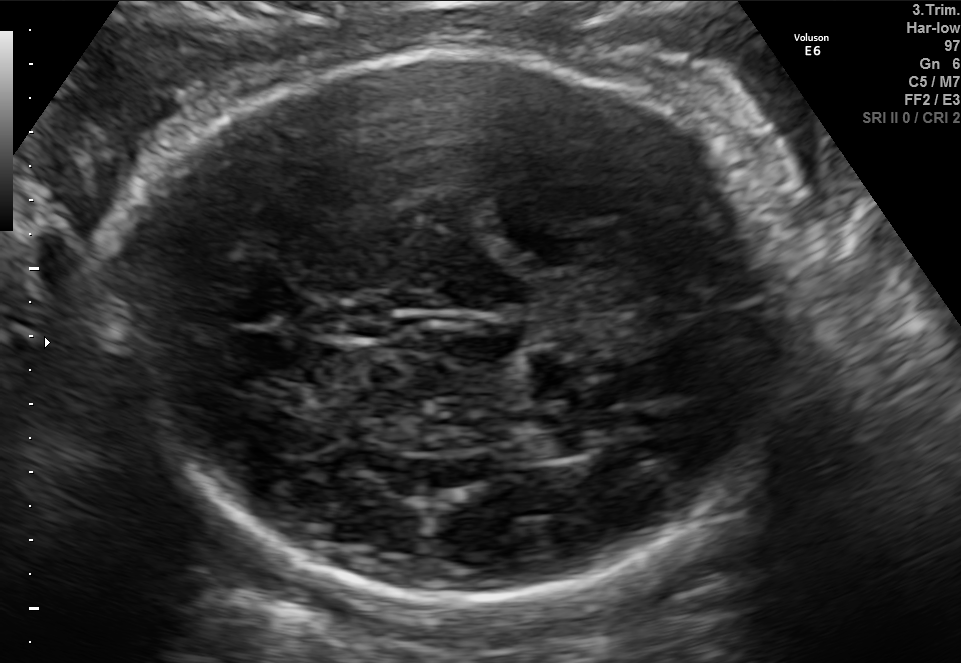
Classify this ultrasound image as one of these — fetal abdomen, fetal brain, fetal femur, fetal thorax, maternal cervix, or other. If it's fetal brain and one of the three standard brain planes (trans-thalamic, trans-cerebellum, trans-ventricular), name which.

Fetal brain (trans-thalamic plane)